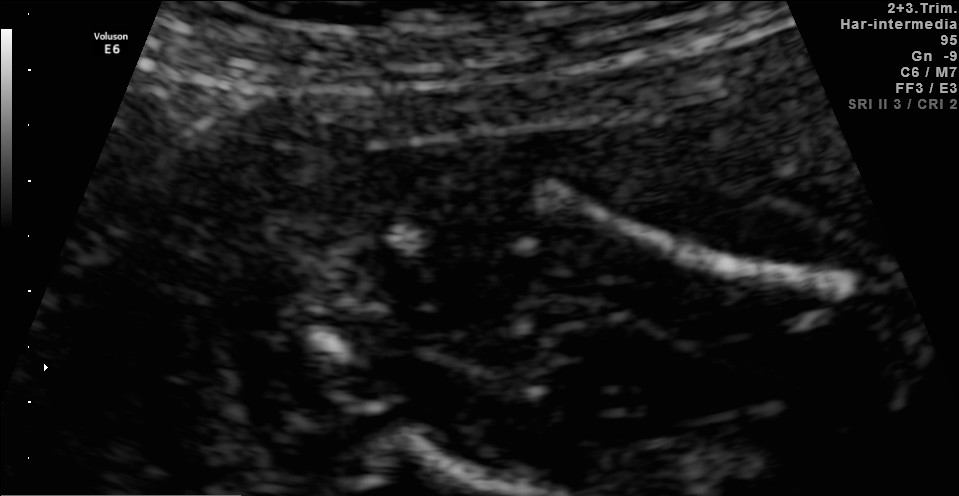
Which standard ultrasound plane is shown: fetal abdomen, fetal brain, fetal femur, fetal thorax, maternal cervix, or other? If it's fetal brain and one of the three standard brain planes (trans-thalamic, trans-cerebellum, trans-ventricular), name which.

Fetal femur